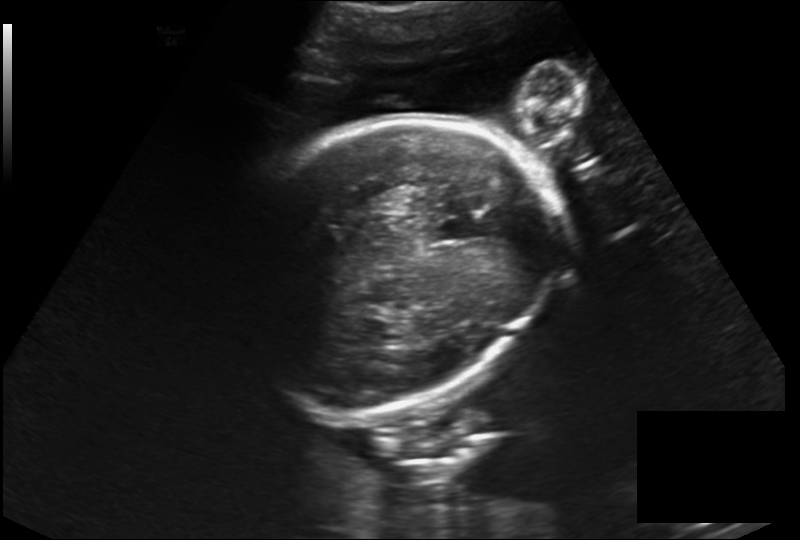
Fetal head ultrasound. Image width: 184.3 mm. Where is the fetal head?

Head bounding box: [228,118,549,413]